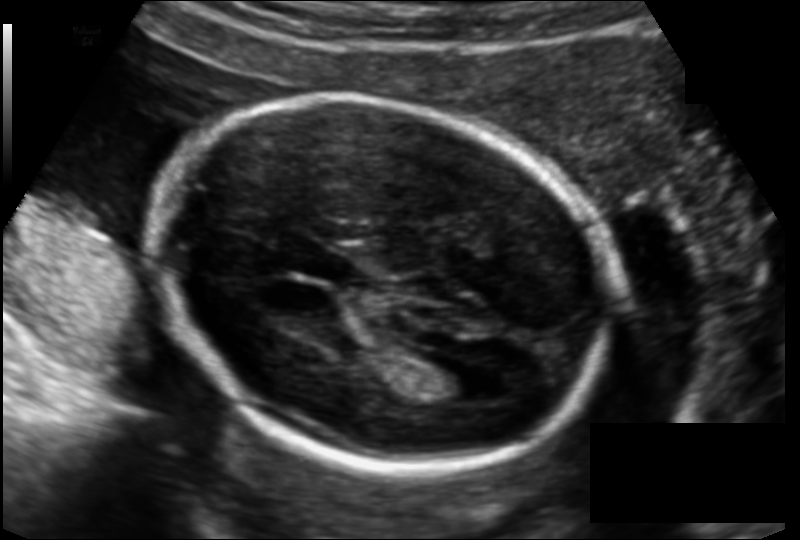
In this fetal head ultrasound, give the bounding box of the fetal head. Image width: 107.7 mm.

[153,100,611,468]